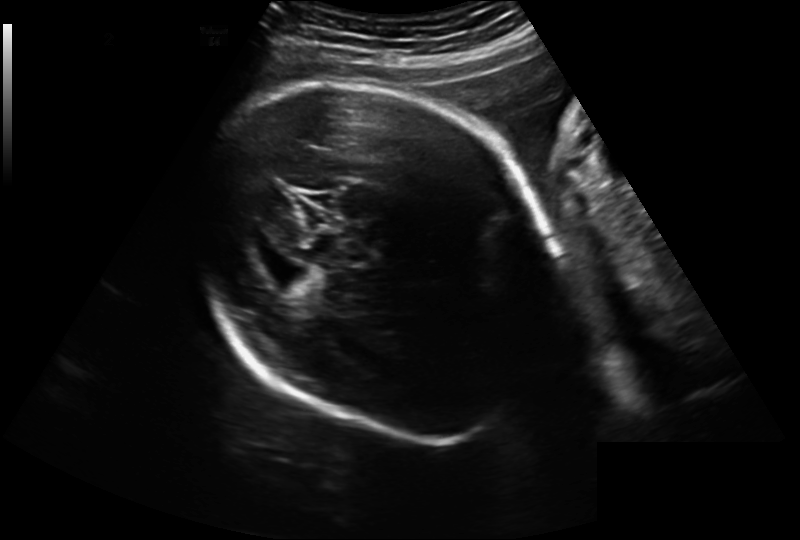
Fetal head ultrasound. Image width: 192.7 mm. Where is the fetal head?

Head bounding box: [196,78,559,445]